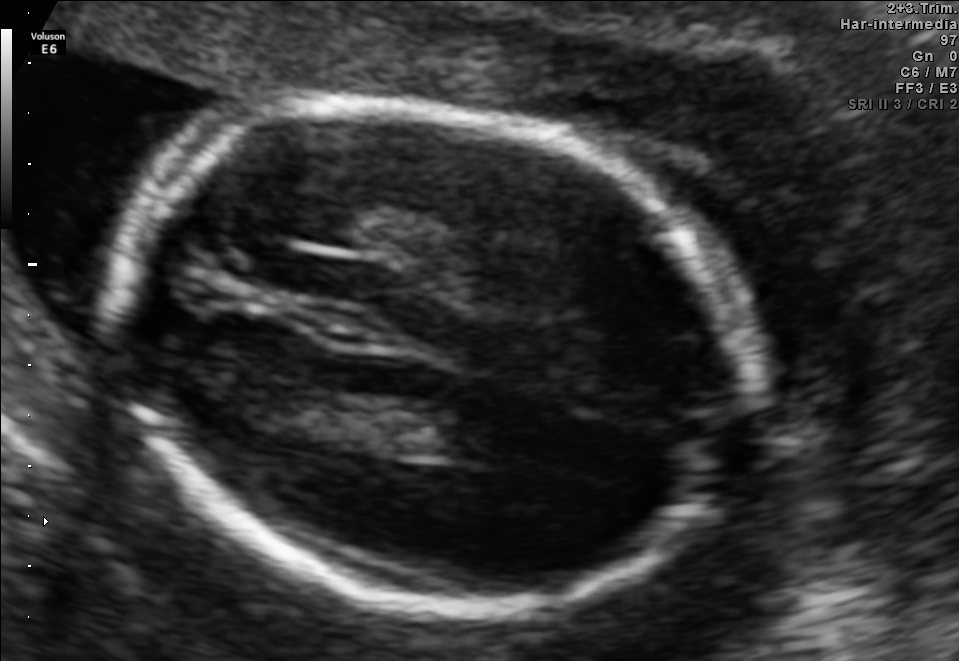
In this fetal brain, trans-thalamic plane, give bounding boxes for the head outline, cavum septum pellucidum (CSP), and lateral ventricle (LV), where visible.

Head: [102,100,743,615]